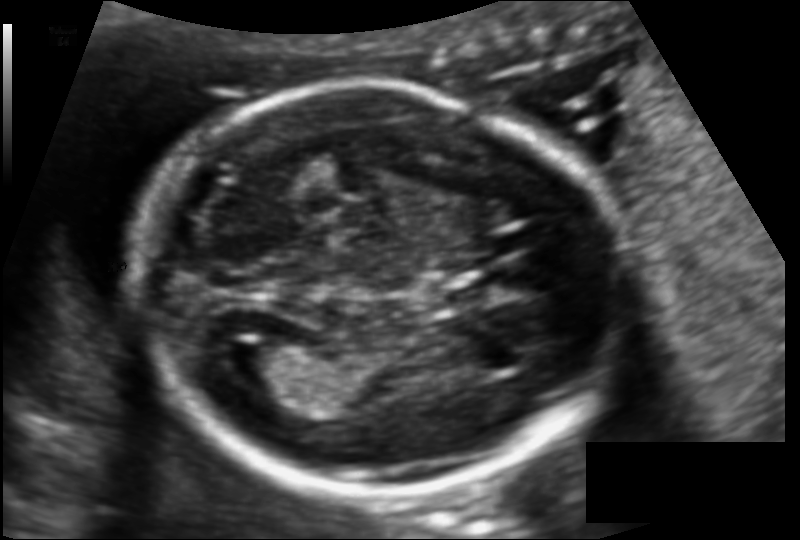
Estimate the fetal head circumference from this 2D ultrasound. Image width: 89.5 mm.

Head circumference: 162.3 mm.